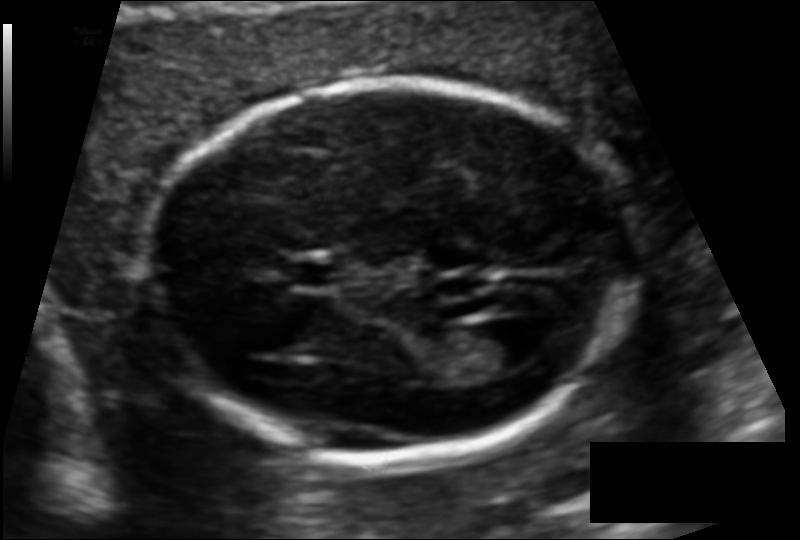
In this fetal head ultrasound, give the bounding box of the fetal head. Image width: 88.0 mm.

[147,79,633,457]